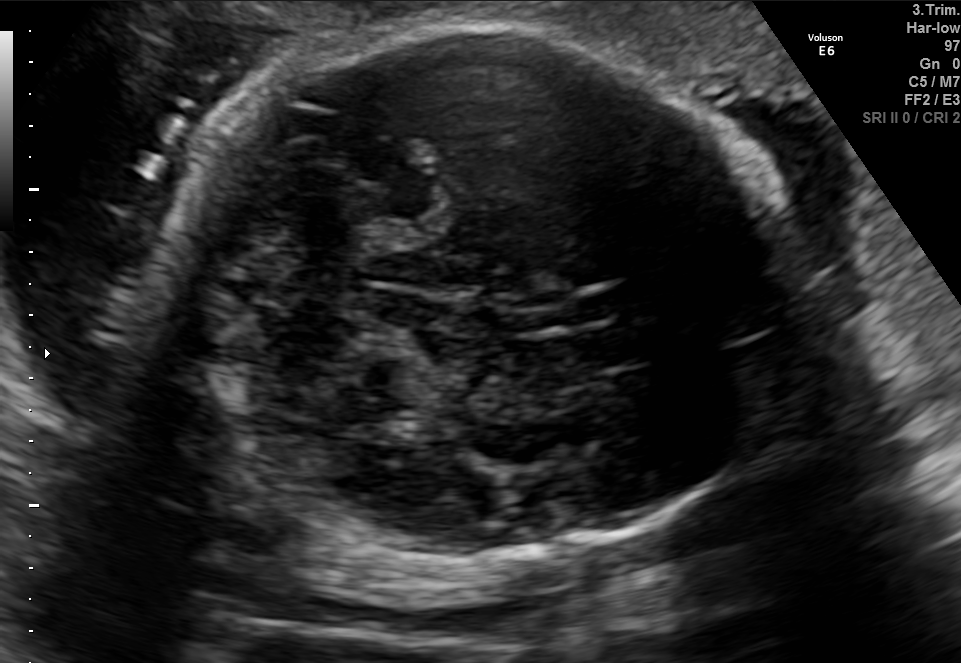
In this fetal brain, trans-cerebellum plane, give the bounding box of the fetal head.

[162,26,795,561]